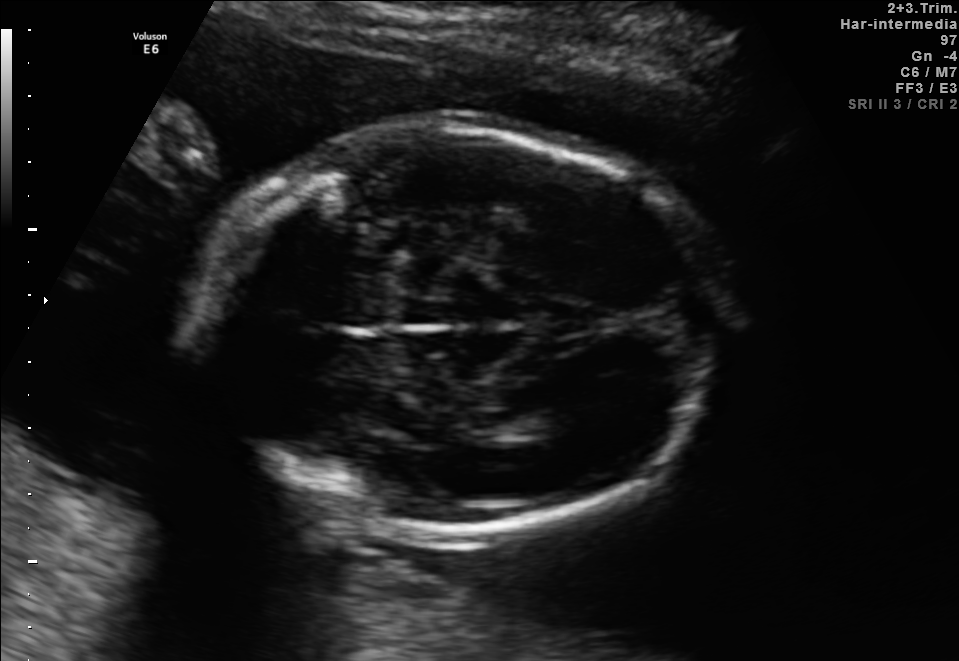
Fetal brain, trans-thalamic plane. Locate the lateral ventricle.

Lateral ventricle: [500,405,577,439]